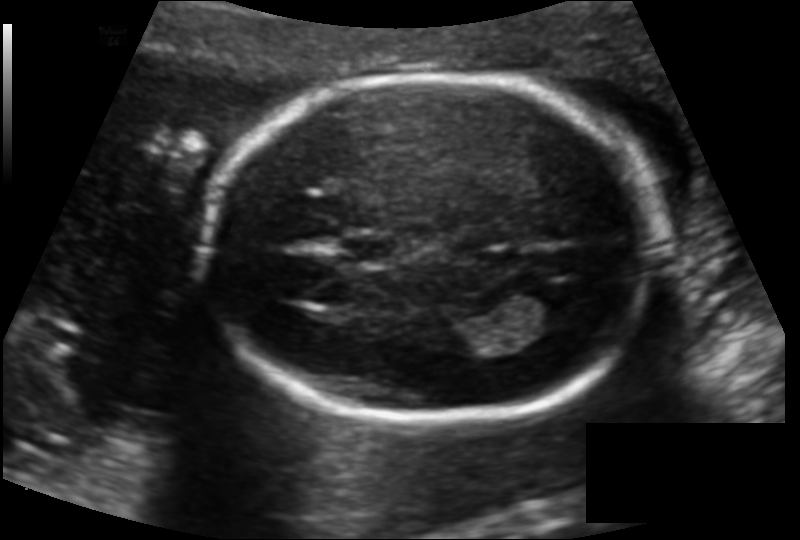
Fetal head ultrasound. Image width: 104.1 mm. Locate the fetal head.

Head: [205,76,653,420]